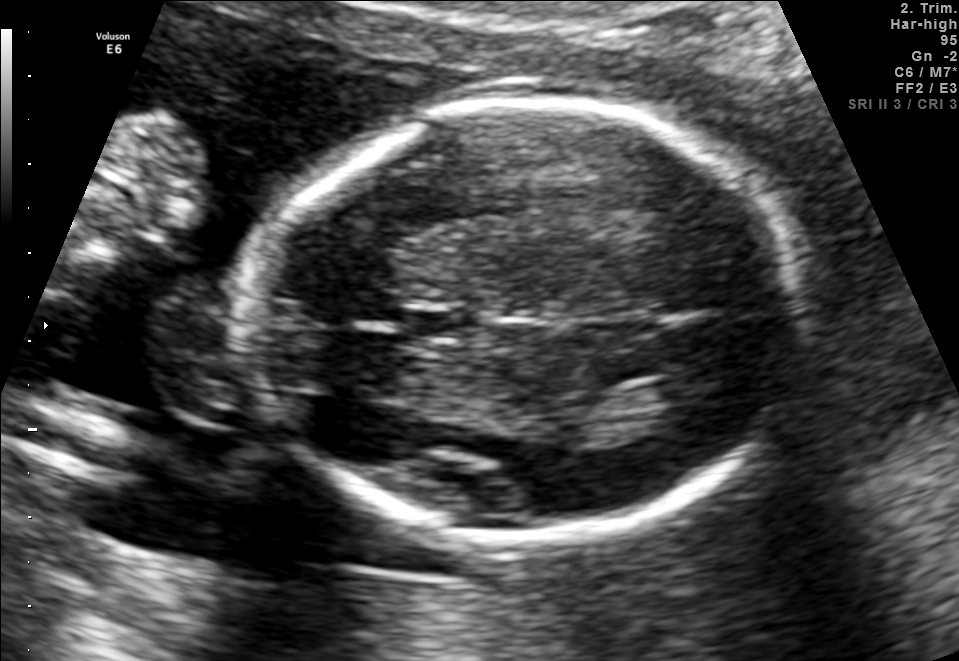
Fetal brain, trans-thalamic plane. Where is the cavum septum pellucidum?

CSP bounding box: [406,312,474,339]